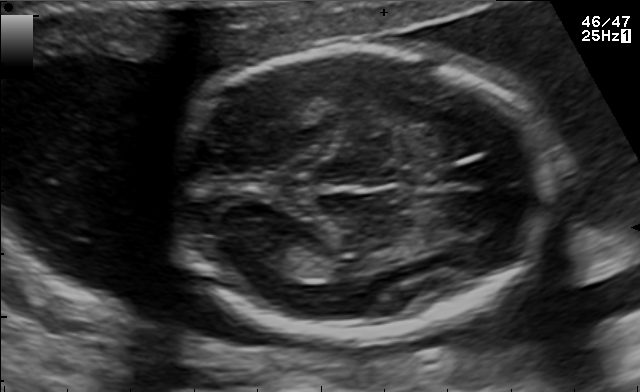
Identify the standard plane in this ultrasound image: fetal abdomen, fetal brain, fetal femur, fetal thorax, maternal cervix, or other. If it's fetal brain and one of the three standard brain planes (trans-thalamic, trans-cerebellum, trans-ventricular), name which.

Fetal brain (trans-thalamic plane)